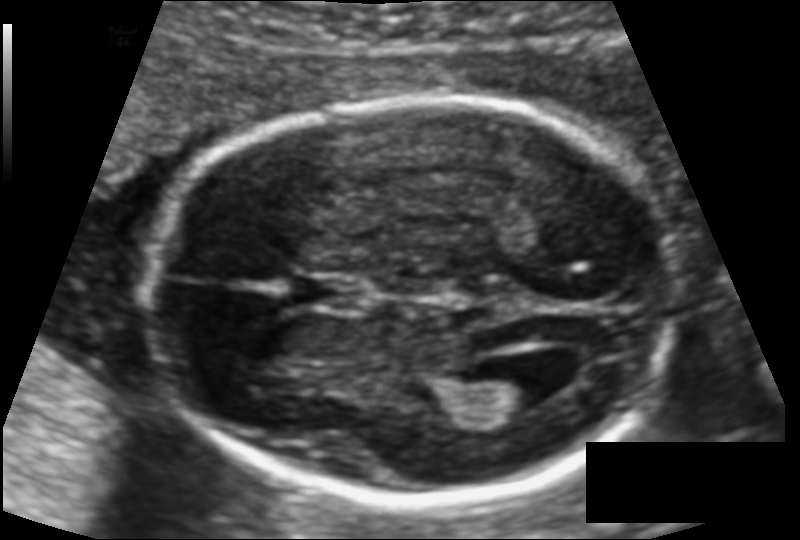
Fetal head ultrasound. Image width: 90.3 mm. Locate the lateral ventricle.

Lateral ventricle: [469,356,553,424]